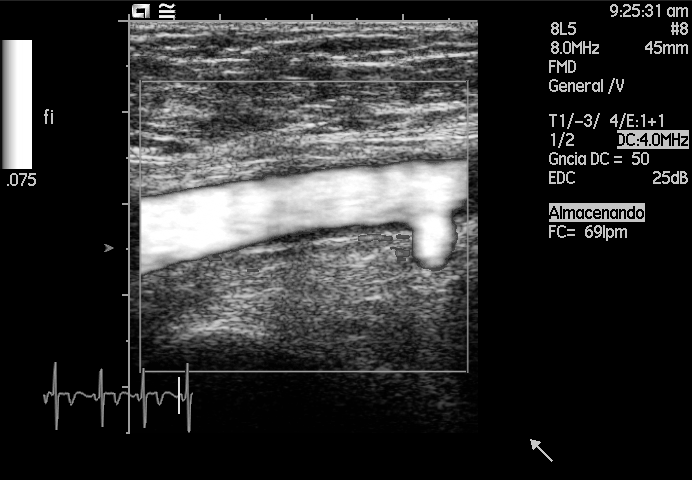
Classify this ultrasound image as one of these — fetal abdomen, fetal brain, fetal femur, fetal thorax, maternal cervix, or other. If it's fetal brain and one of the three standard brain planes (trans-thalamic, trans-cerebellum, trans-ventricular), name which.

Other